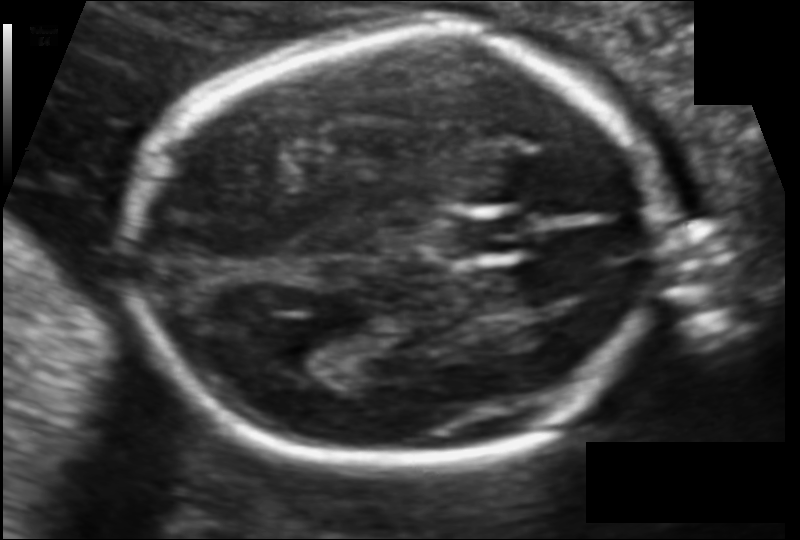
In this fetal head ultrasound, give the bounding box of the lateral ventricle. Image width: 84.9 mm.

[266,319,349,367]